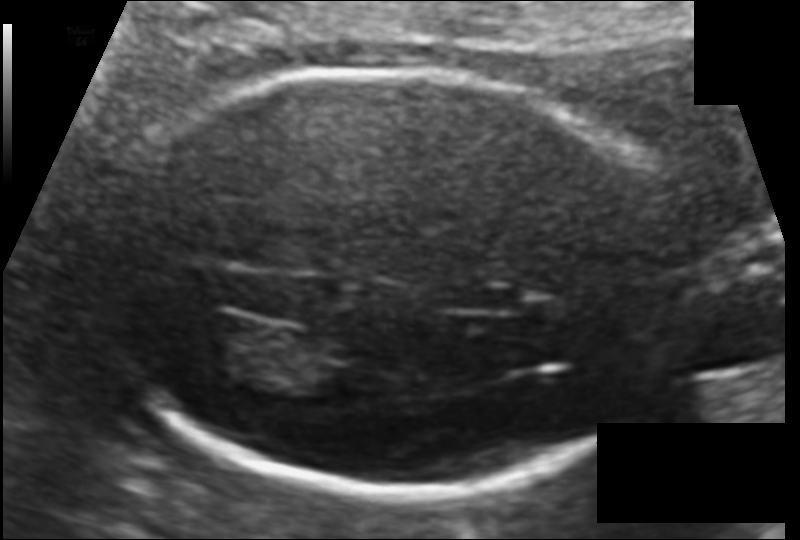
From this fetal ultrasound, estimate the head circumference (image width 82.9 mm).

Head circumference: 169.9 mm.